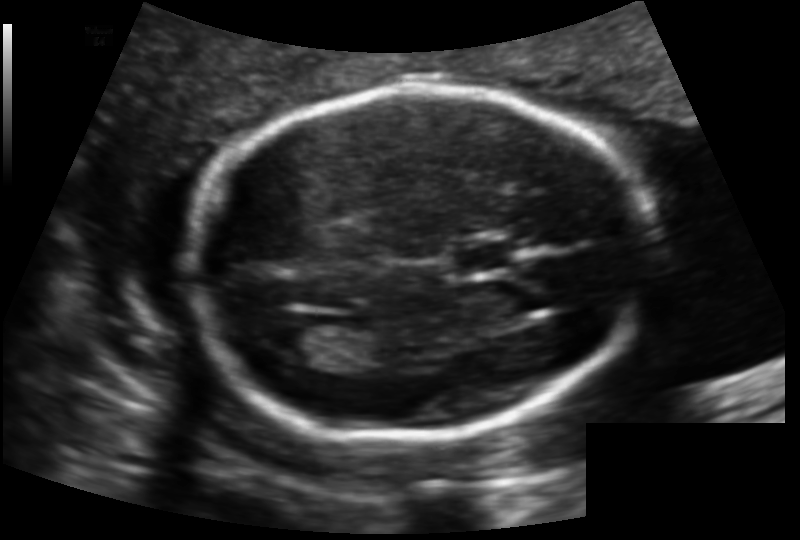
Fetal head ultrasound. Image width: 103.4 mm. Where is the lateral ventricle?

Lateral ventricle bounding box: [267,319,333,368]